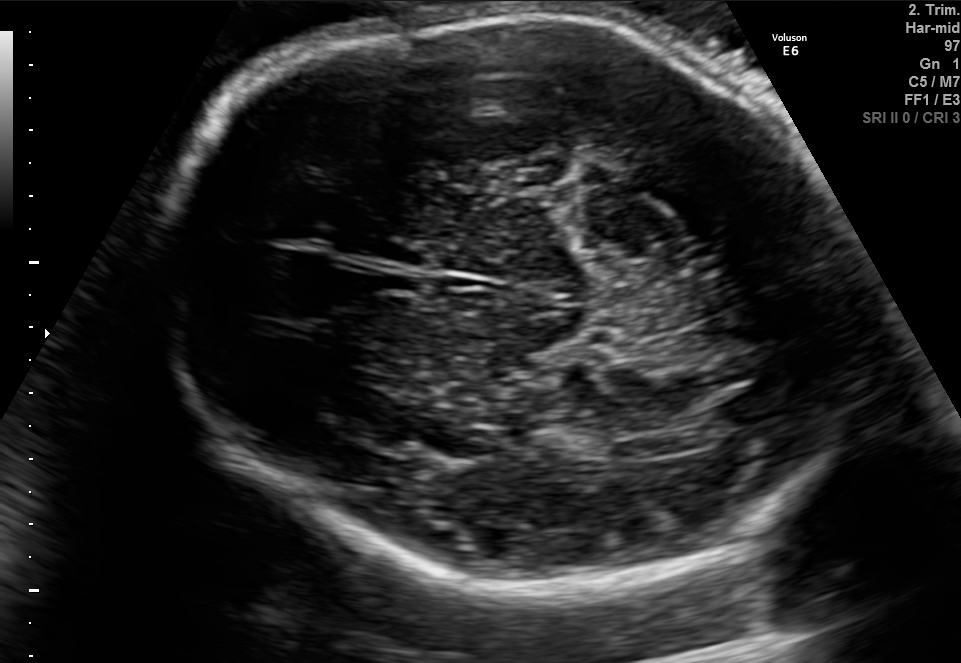
Fetal brain, trans-thalamic plane. Where is the fetal head?

Head bounding box: [146,13,861,584]